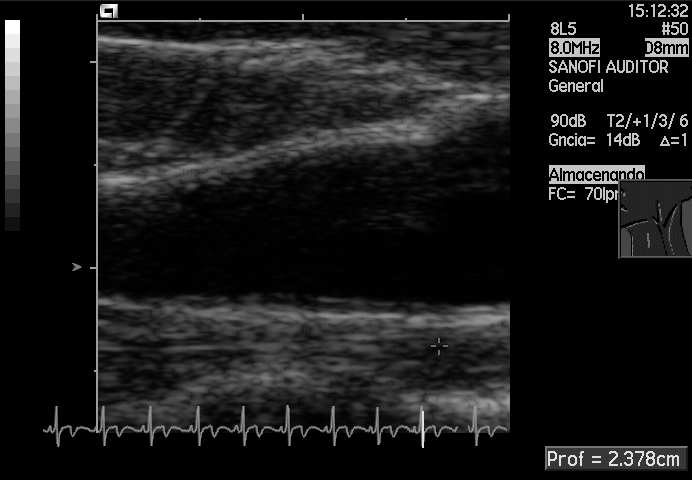
Which standard ultrasound plane is shown: fetal abdomen, fetal brain, fetal femur, fetal thorax, maternal cervix, or other? If it's fetal brain and one of the three standard brain planes (trans-thalamic, trans-cerebellum, trans-ventricular), name which.

Other